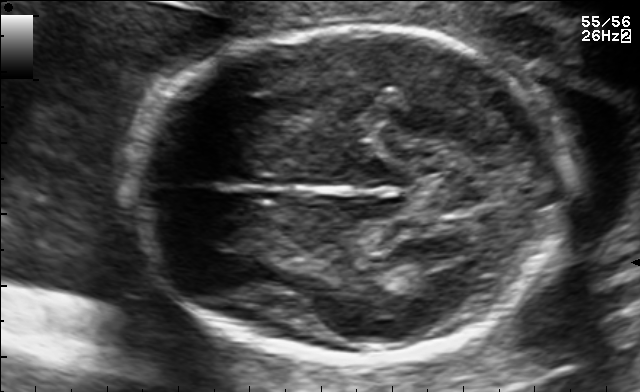
Fetal brain, trans-thalamic plane. Give [x1,y1,x2,y2] bounding boxes for each visible structure among: fetal head, CSP, LV.

Head: [127,26,572,359]